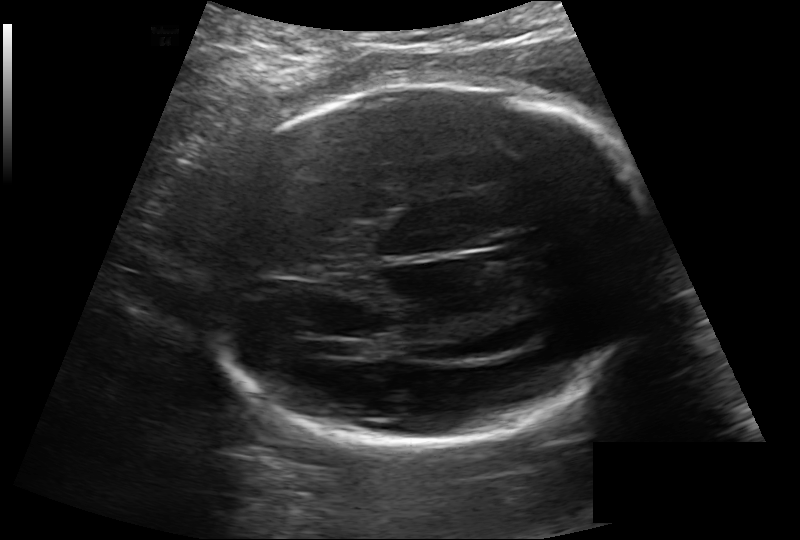
Estimate the fetal head circumference from this 2D ultrasound.

Head circumference: 247.1 mm (image width 151.0 mm).